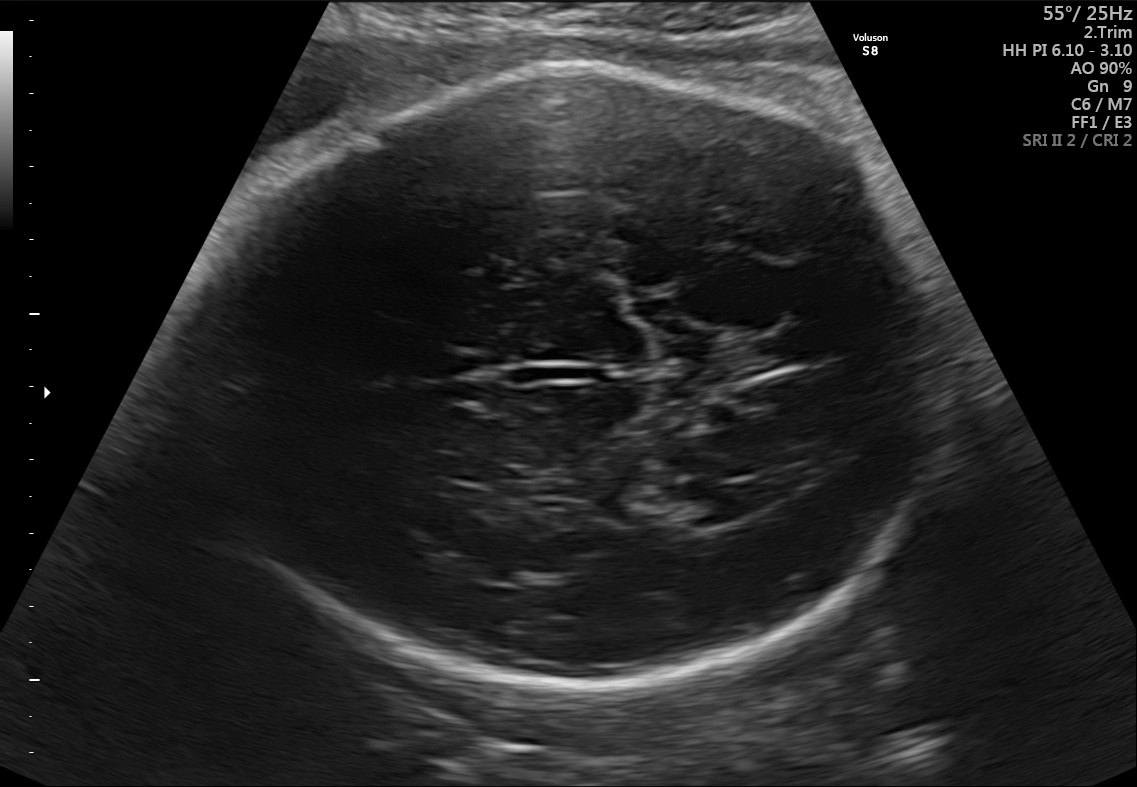
Which standard ultrasound plane is shown: fetal abdomen, fetal brain, fetal femur, fetal thorax, maternal cervix, or other? If it's fetal brain and one of the three standard brain planes (trans-thalamic, trans-cerebellum, trans-ventricular), name which.

Fetal brain (trans-ventricular plane)